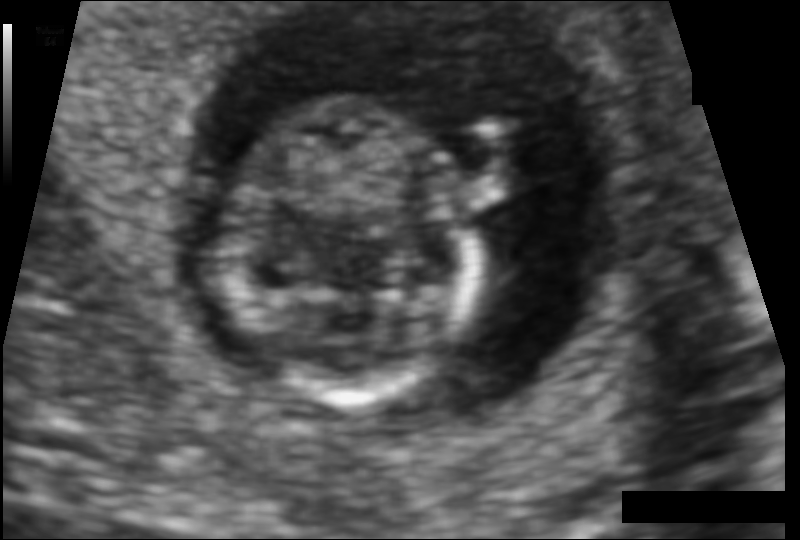
Measure the fetal head circumference shown in this ultrasound image. Image width: 63.9 mm.

Head circumference: 71.9 mm.